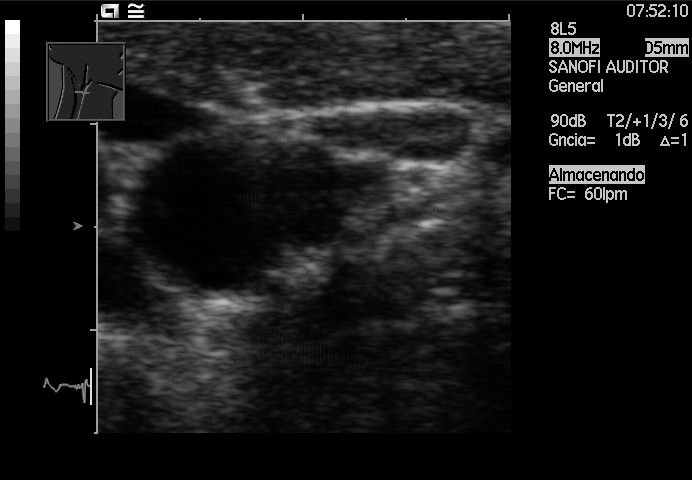
Which standard ultrasound plane is shown: fetal abdomen, fetal brain, fetal femur, fetal thorax, maternal cervix, or other? If it's fetal brain and one of the three standard brain planes (trans-thalamic, trans-cerebellum, trans-ventricular), name which.

Other